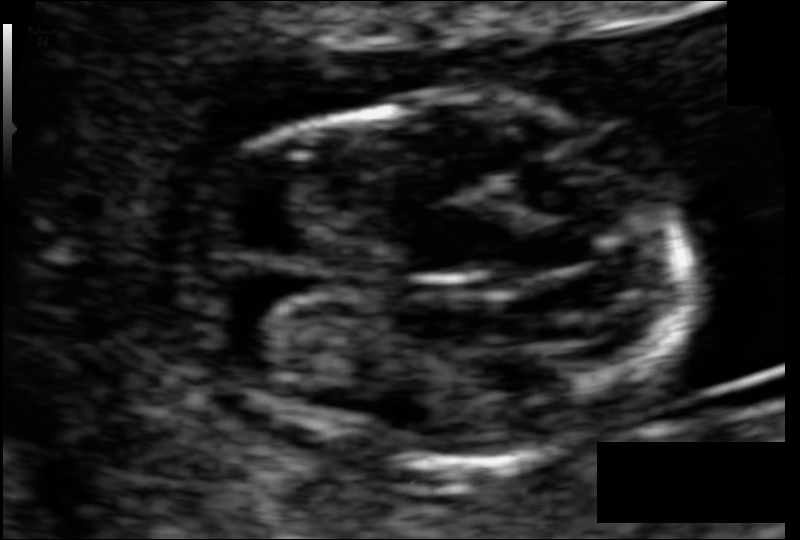
What is the fetal head circumference? Image width is 41.8 mm.

74.6 mm